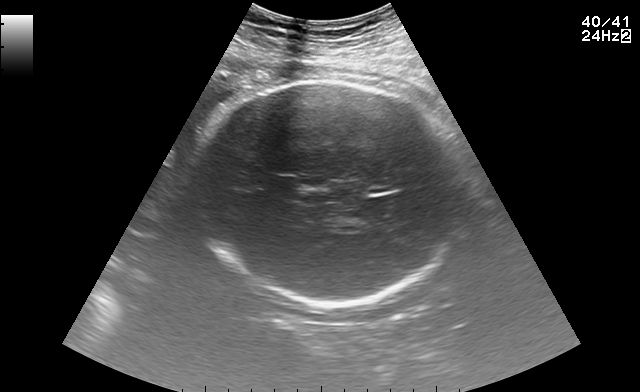
In this fetal brain, trans-thalamic plane, give bounding boxes for the head outline, cavum septum pellucidum (CSP), and lateral ventricle (LV), where visible.

Head: [194,81,460,309]